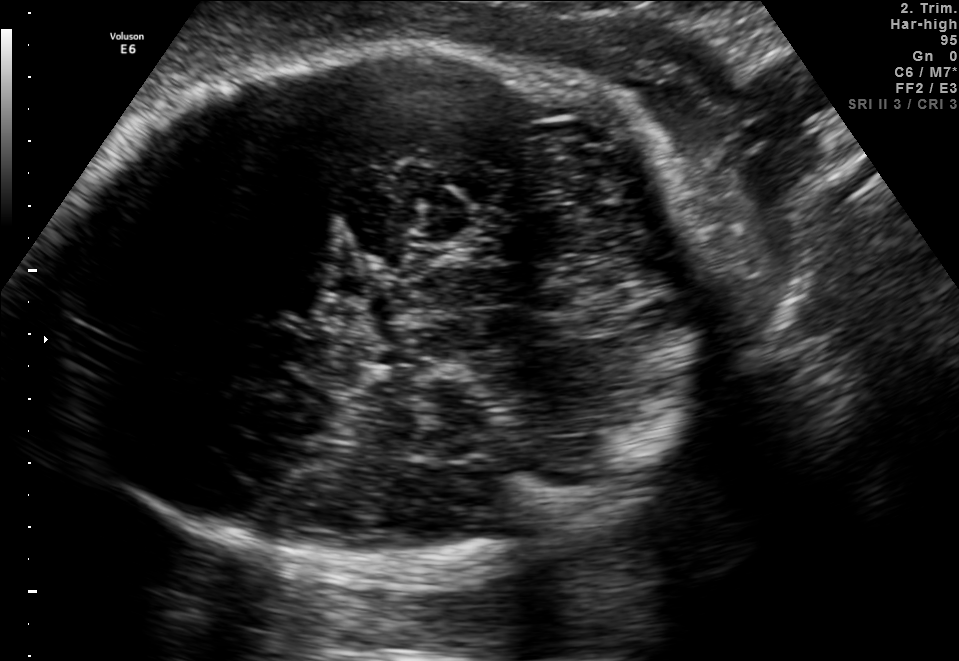
Fetal brain, trans-thalamic plane. Where is the fetal head?

Head bounding box: [57,44,700,565]